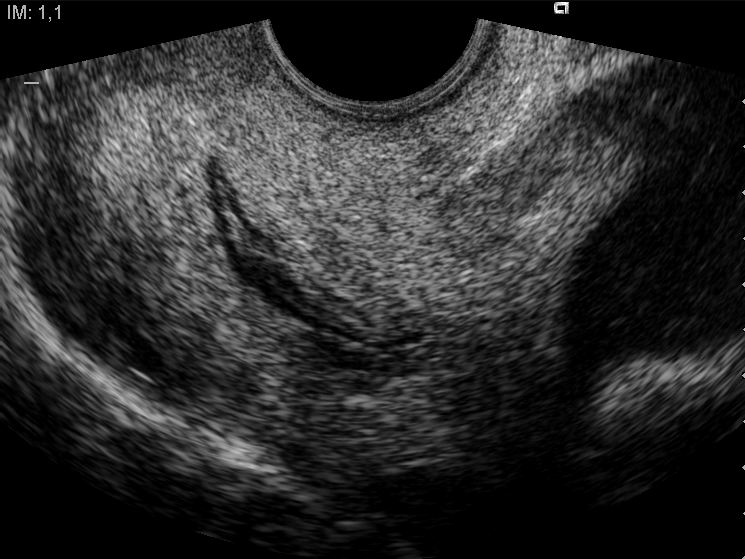
Which standard ultrasound plane is shown: fetal abdomen, fetal brain, fetal femur, fetal thorax, maternal cervix, or other? If it's fetal brain and one of the three standard brain planes (trans-thalamic, trans-cerebellum, trans-ventricular), name which.

Maternal cervix